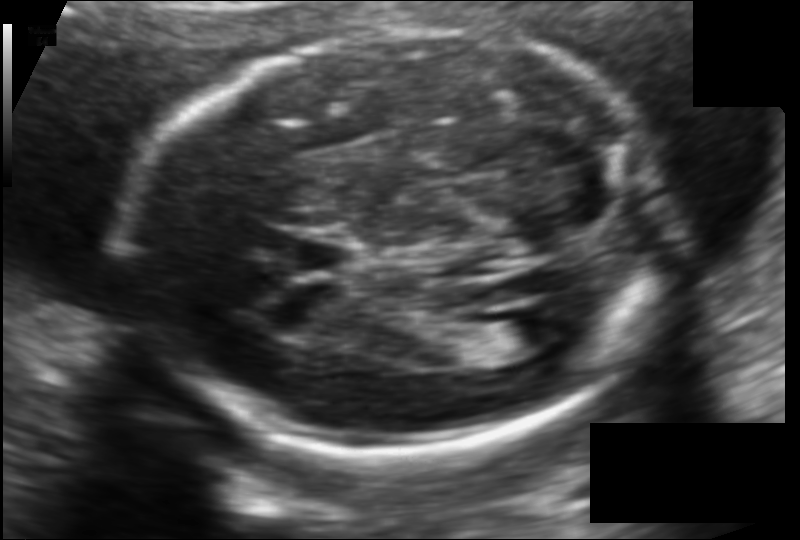
From this fetal ultrasound, estimate the head circumference (image width 94.7 mm).

Head circumference: 185.4 mm.